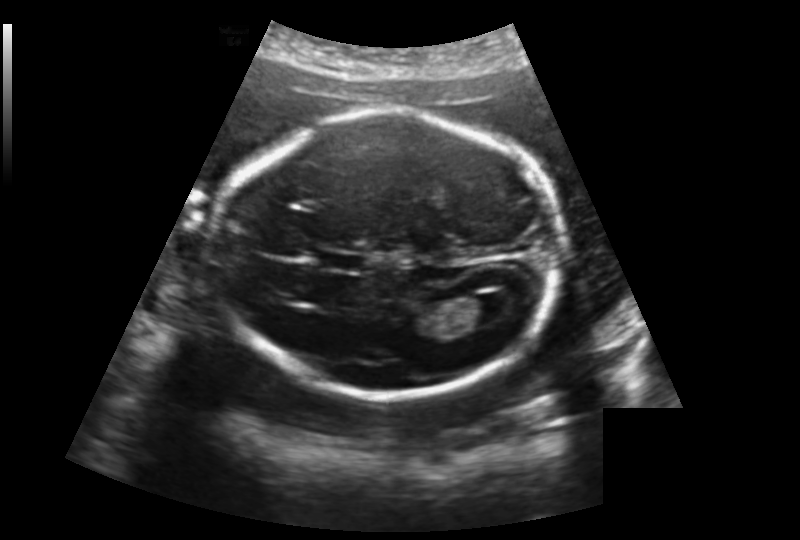
Estimate the fetal head circumference from this 2D ultrasound.

Head circumference: 194.6 mm (image width 150.3 mm).